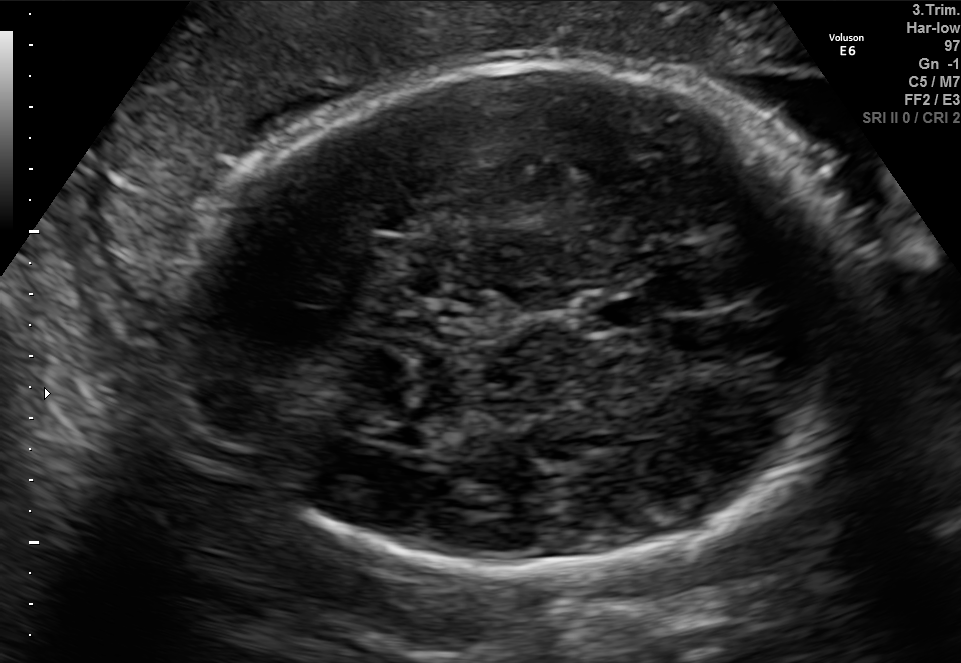
Fetal brain, trans-thalamic plane. Locate the cavum septum pellucidum.

CSP: [580,291,645,331]